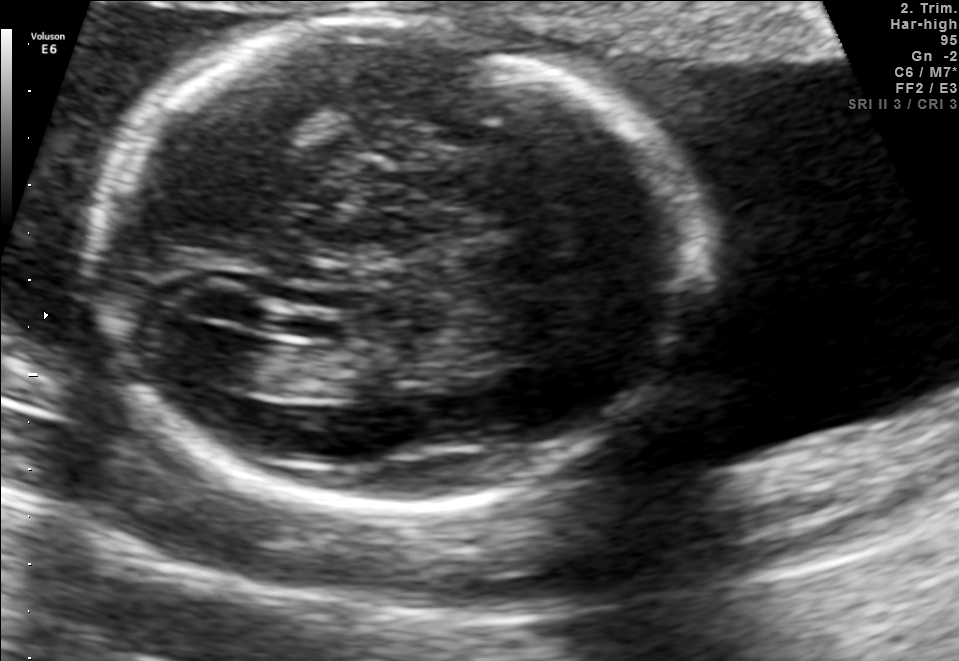
In this fetal brain, trans-ventricular plane, give bounding boxes for the head outline, cavum septum pellucidum (CSP), and lateral ventricle (LV), where visible.

Head: [81,6,708,523]
Lateral ventricle: [188,323,279,393]